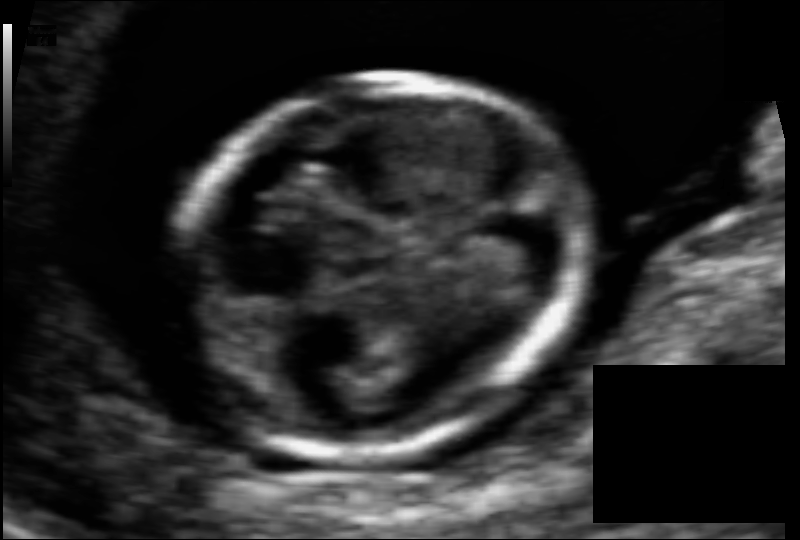
From this fetal ultrasound, estimate the head circumference (image width 43.2 mm).

Head circumference: 69.8 mm.